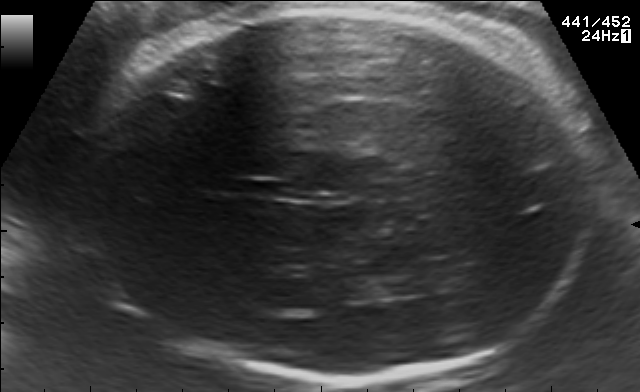
In this fetal brain, trans-thalamic plane, give the bounding box of the fetal head.

[72,7,591,377]